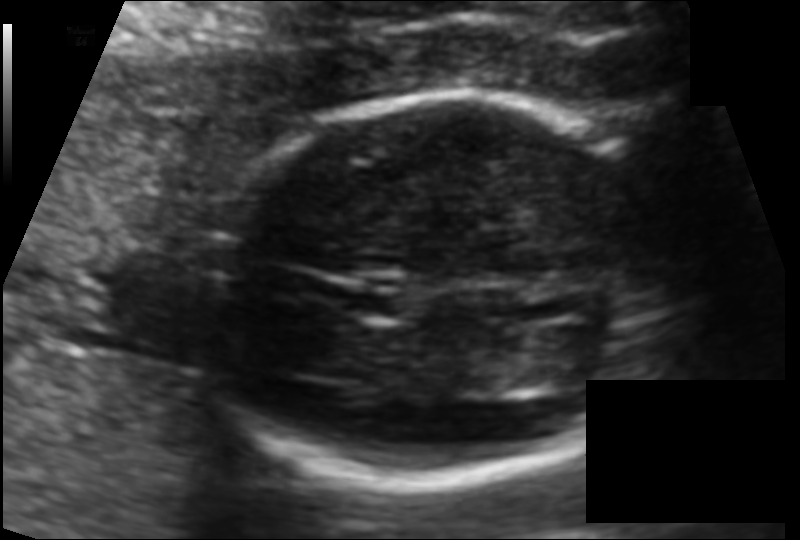
Fetal head ultrasound. Image width: 80.0 mm. Locate the fetal head and, if visible, the cavum septum pellucidum (CSP) and lateral ventricle (LV). Give bounding boxes as [x1,y1,x2,y2].

Head: [191,95,687,486]